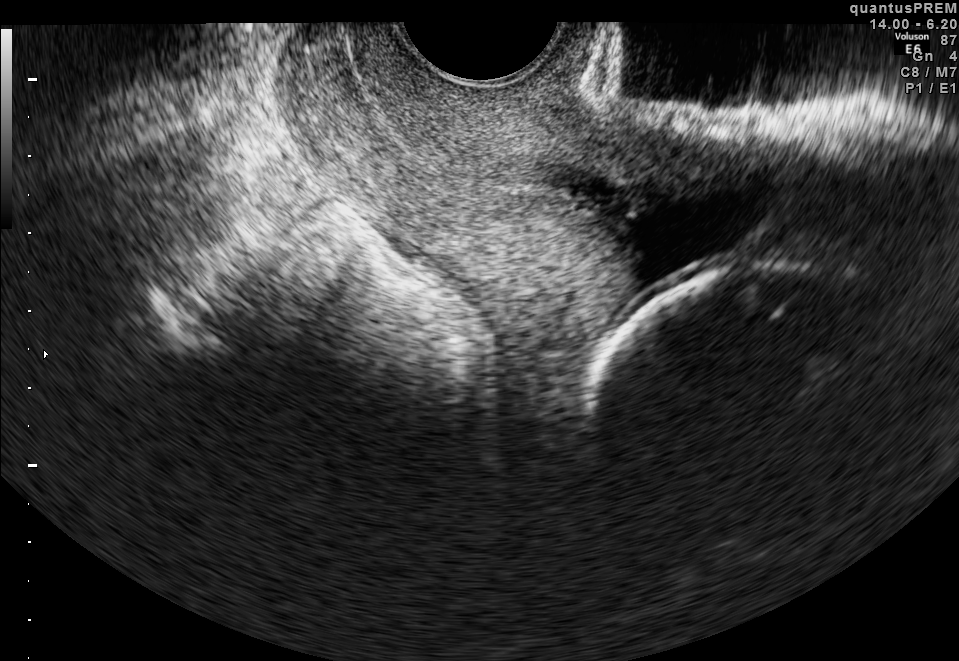
Identify the standard plane in this ultrasound image: fetal abdomen, fetal brain, fetal femur, fetal thorax, maternal cervix, or other. If it's fetal brain and one of the three standard brain planes (trans-thalamic, trans-cerebellum, trans-ventricular), name which.

Maternal cervix